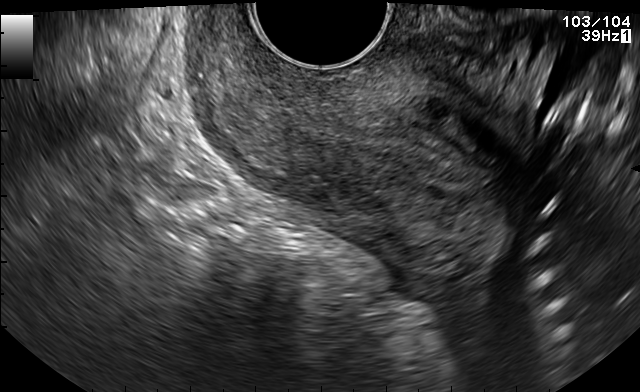
Which standard ultrasound plane is shown: fetal abdomen, fetal brain, fetal femur, fetal thorax, maternal cervix, or other? If it's fetal brain and one of the three standard brain planes (trans-thalamic, trans-cerebellum, trans-ventricular), name which.

Maternal cervix